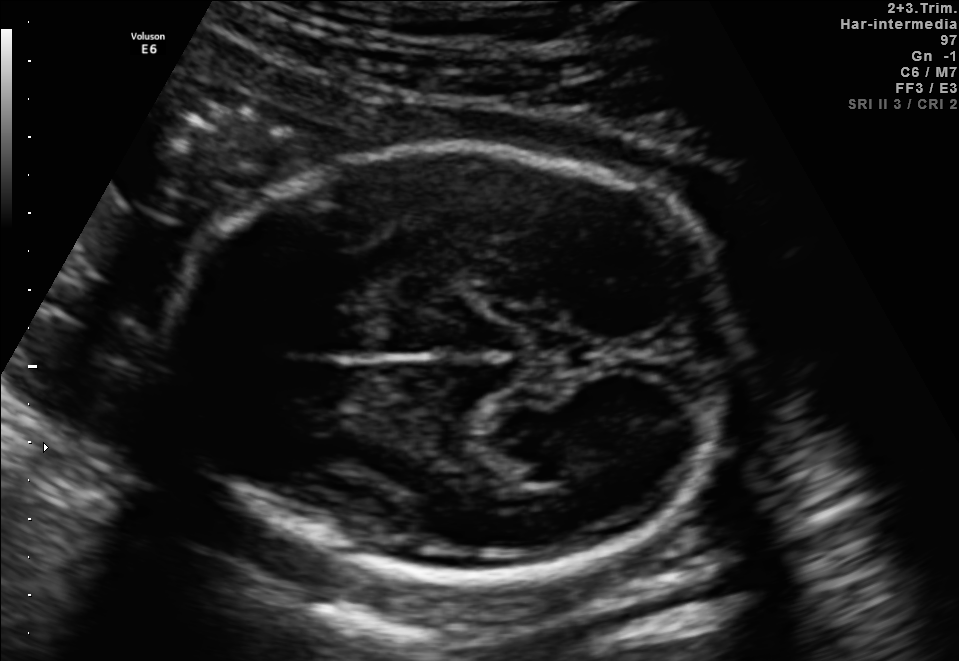
Fetal brain, trans-thalamic plane. Locate the lateral ventricle.

Lateral ventricle: [488,425,608,491]